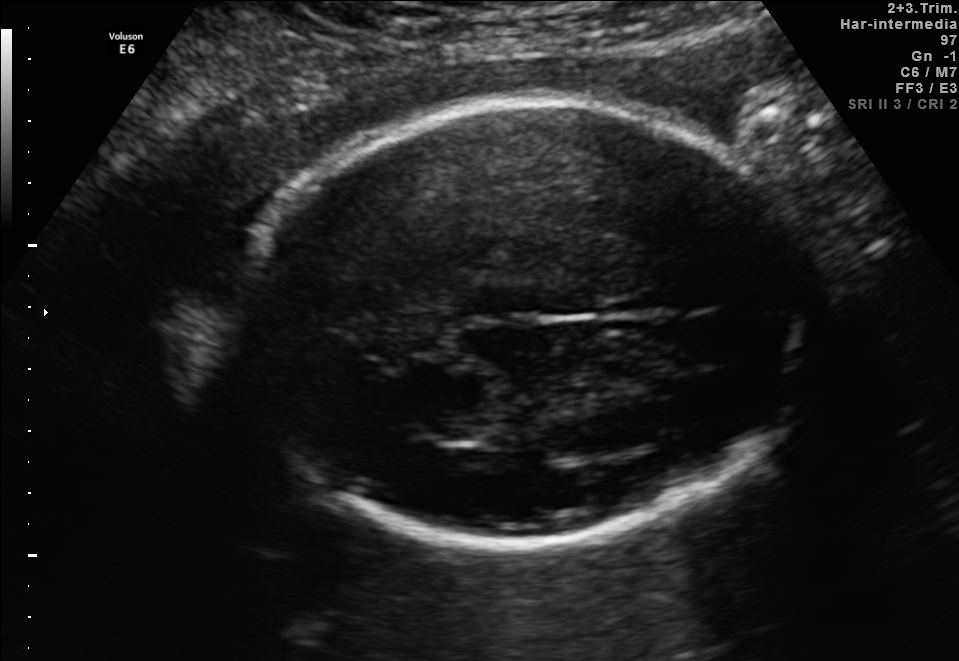
Fetal brain, trans-thalamic plane. Where is the fetal head?

Head bounding box: [222,102,833,547]